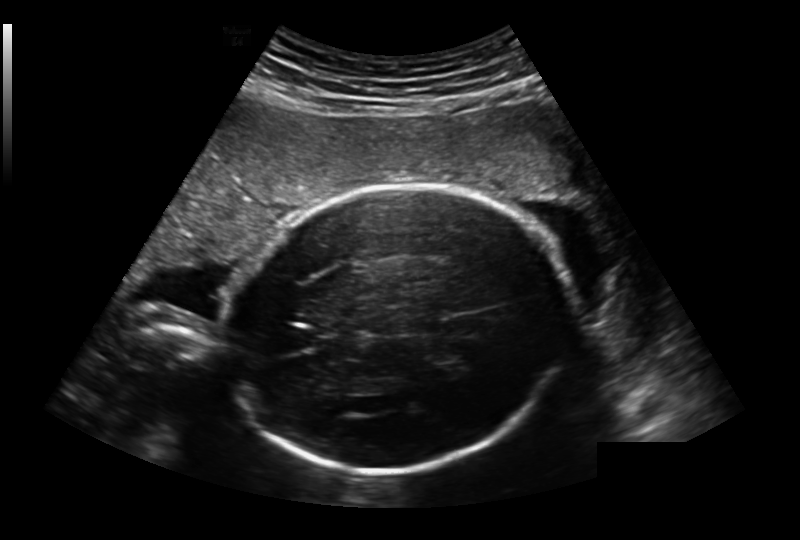
Measure the fetal head circumference shown in this ultrasound image. Image width: 188.6 mm.

Head circumference: 240.9 mm.